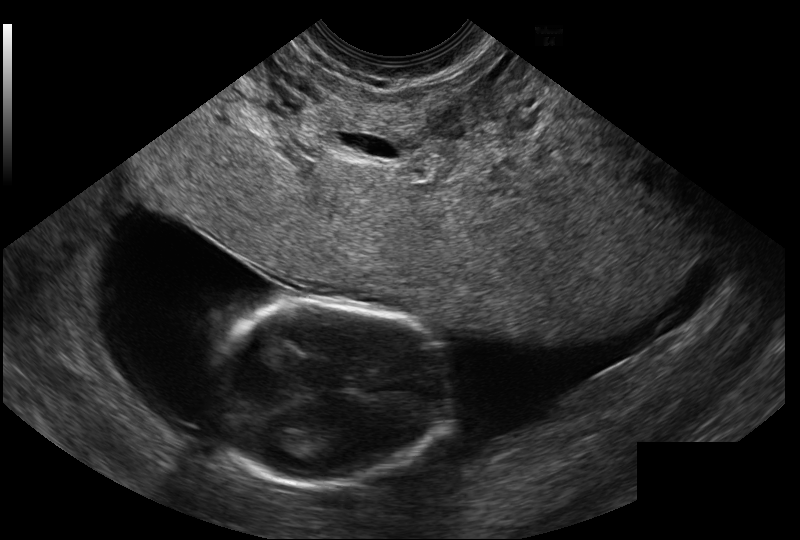
Fetal head ultrasound. Image width: 91.4 mm. Locate the fetal head and, if visible, the cavum septum pellucidum (CSP) and lateral ventricle (LV). Give bounding boxes as [x1,y1,x2,y2].

Head: [209,301,452,486]